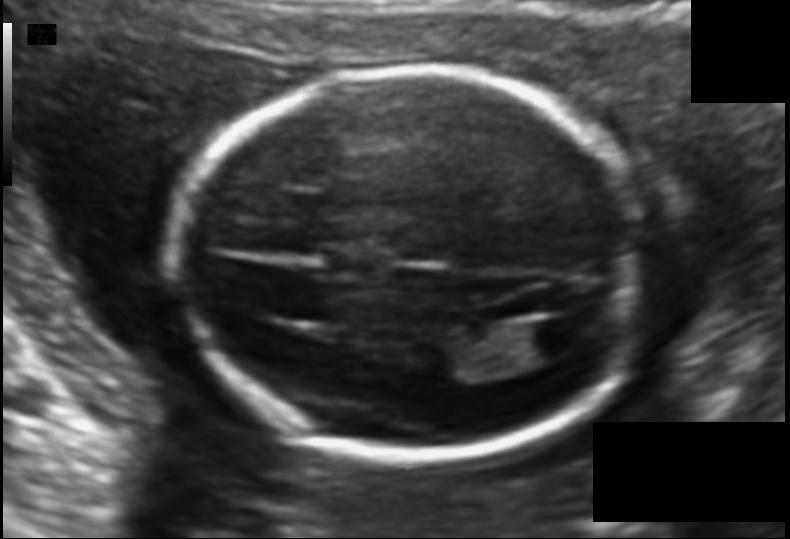
Fetal head ultrasound. Image width: 95.9 mm. Give [x1,y1,x2,y2] bounding boxes for each visible structure among: fetal head, CSP, LV.

Head: [178,68,653,459]
Lateral ventricle: [508,308,595,369]